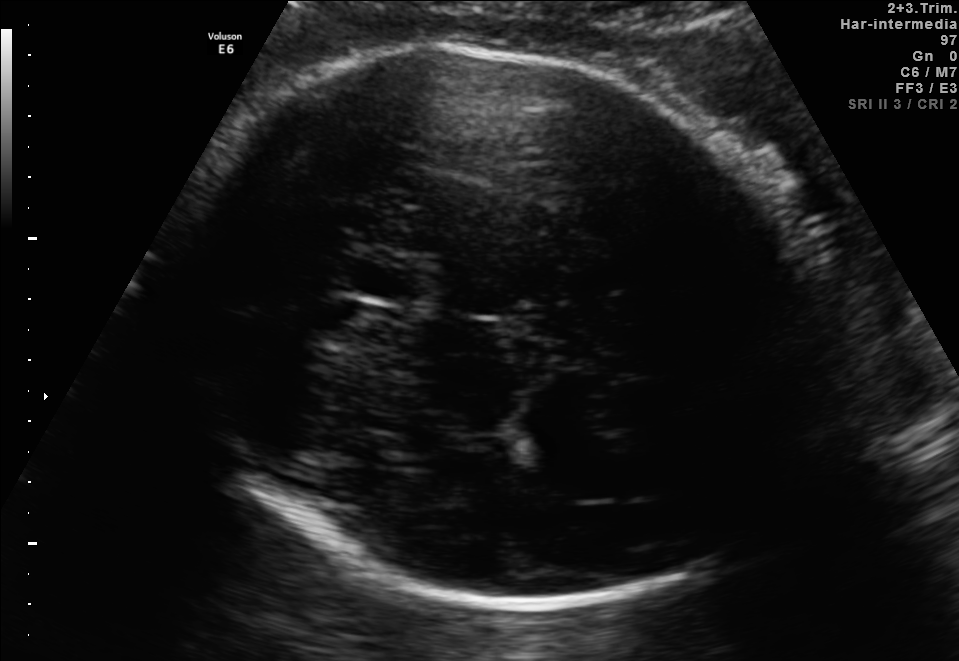
Classify this ultrasound image as one of these — fetal abdomen, fetal brain, fetal femur, fetal thorax, maternal cervix, or other. If it's fetal brain and one of the three standard brain planes (trans-thalamic, trans-cerebellum, trans-ventricular), name which.

Fetal brain (trans-thalamic plane)